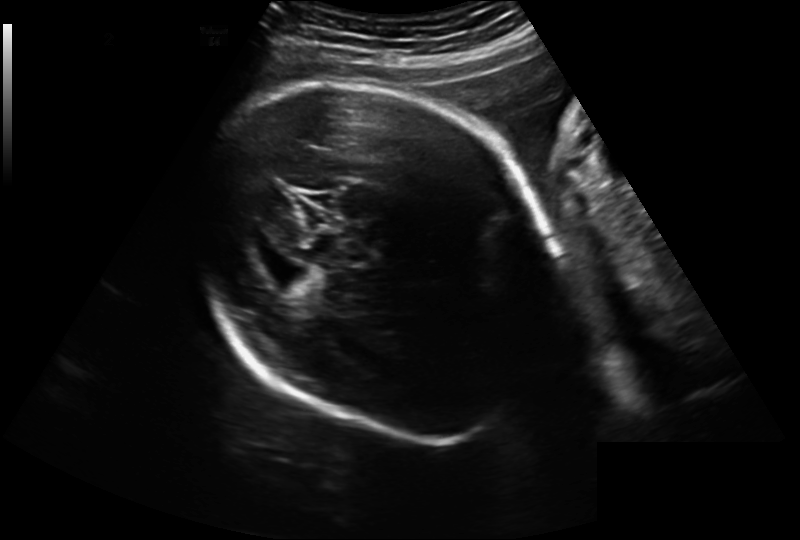
From this fetal ultrasound, estimate the head circumference (image width 192.7 mm).

Head circumference: 280.5 mm.